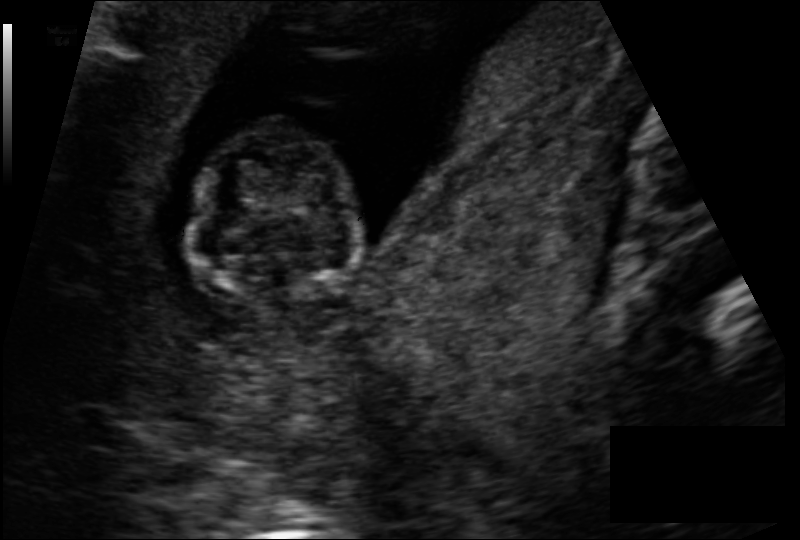
What is the fetal head circumference? Image width is 90.4 mm.

67.3 mm